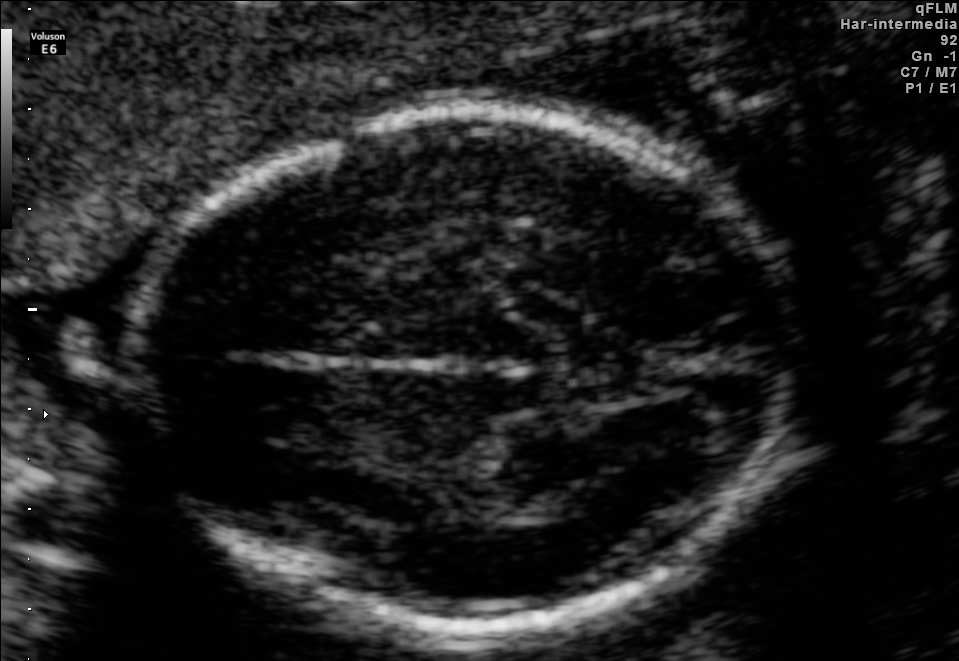
Fetal brain, trans-thalamic plane. Where is the fetal head?

Head bounding box: [133,113,792,636]